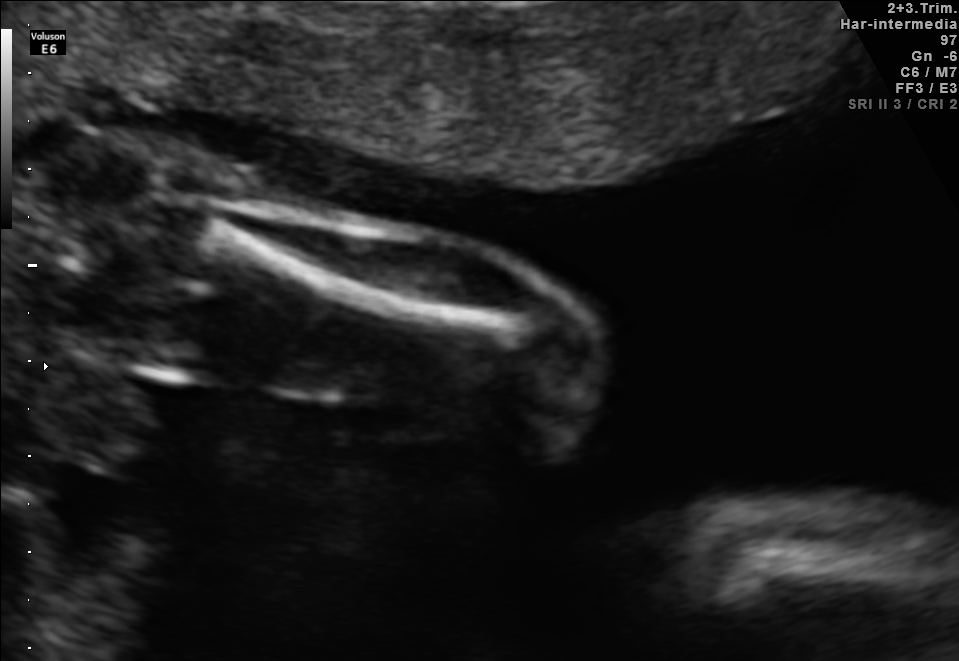
This is a 2D ultrasound frame. Does it show fetal abdomen, fetal brain, fetal femur, fetal thorax, maternal cervix, or other? If it's fetal brain and one of the three standard brain planes (trans-thalamic, trans-cerebellum, trans-ventricular), name which.

Fetal femur